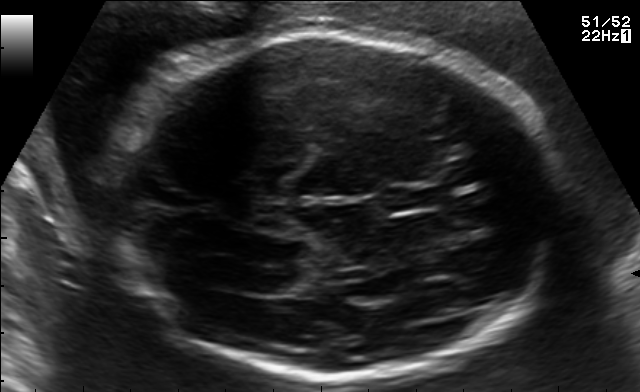
In this fetal brain, trans-ventricular plane, give the bounding box of the fetal head.

[97,28,575,383]